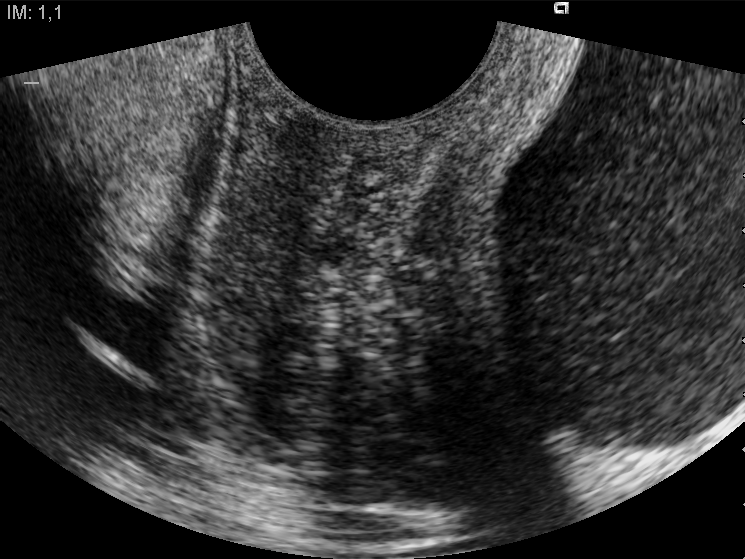
This is a 2D ultrasound frame. Does it show fetal abdomen, fetal brain, fetal femur, fetal thorax, maternal cervix, or other? If it's fetal brain and one of the three standard brain planes (trans-thalamic, trans-cerebellum, trans-ventricular), name which.

Maternal cervix